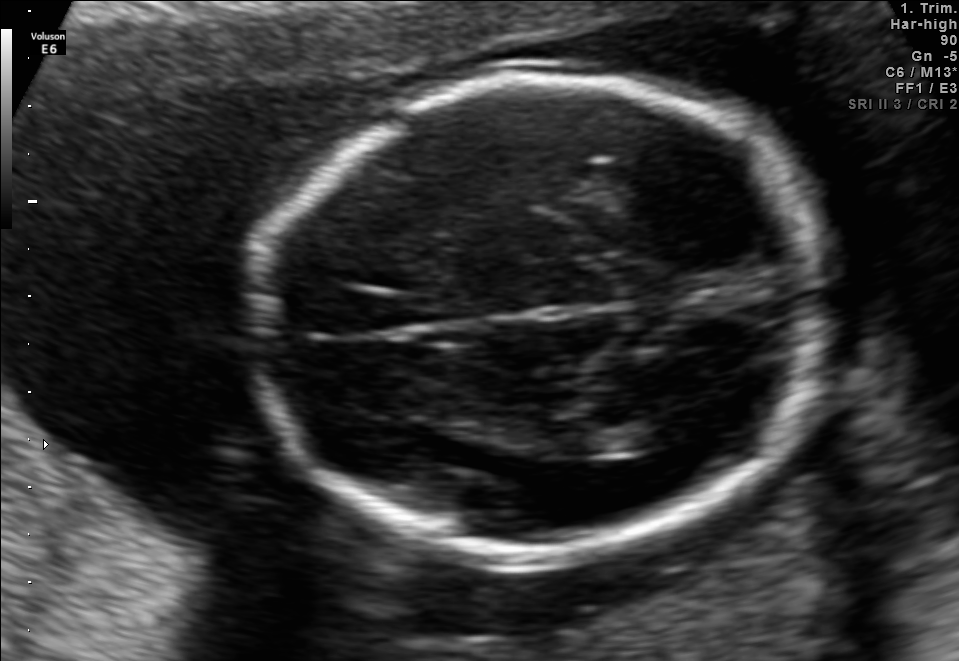
This is a 2D ultrasound frame. Does it show fetal abdomen, fetal brain, fetal femur, fetal thorax, maternal cervix, or other? If it's fetal brain and one of the three standard brain planes (trans-thalamic, trans-cerebellum, trans-ventricular), name which.

Fetal brain (trans-thalamic plane)